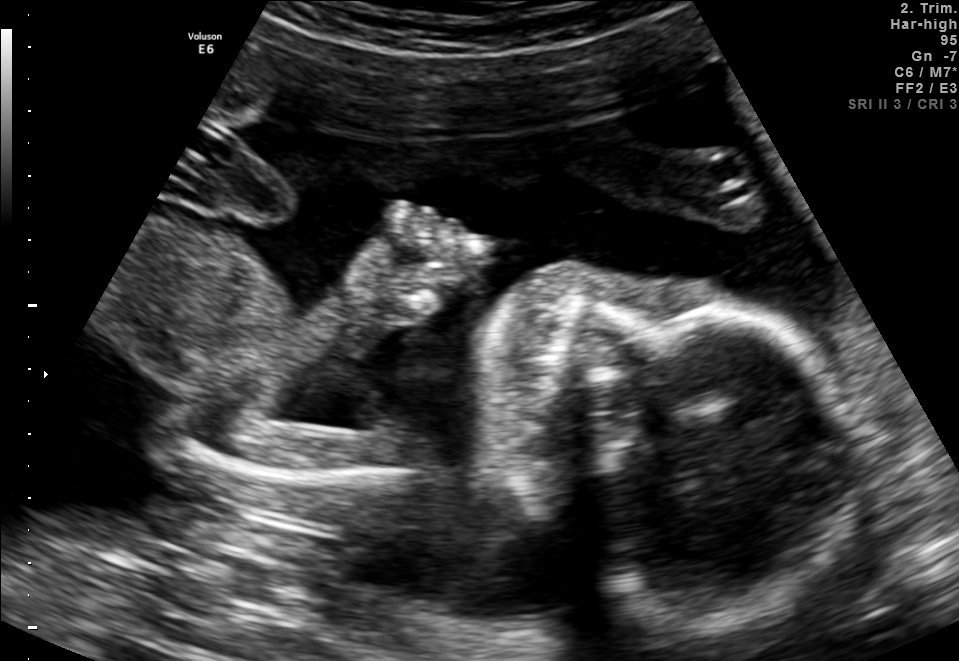
Identify the standard plane in this ultrasound image: fetal abdomen, fetal brain, fetal femur, fetal thorax, maternal cervix, or other. If it's fetal brain and one of the three standard brain planes (trans-thalamic, trans-cerebellum, trans-ventricular), name which.

Other